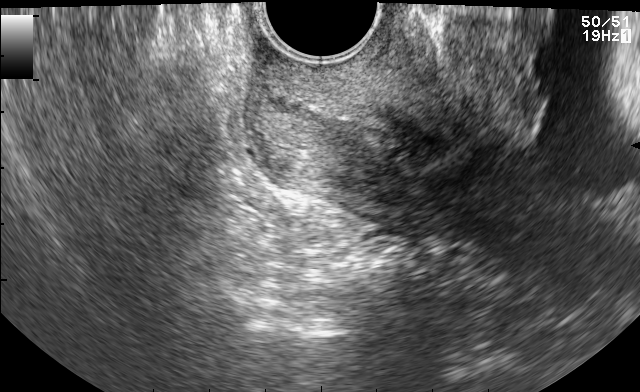
This is a 2D ultrasound frame. Does it show fetal abdomen, fetal brain, fetal femur, fetal thorax, maternal cervix, or other? If it's fetal brain and one of the three standard brain planes (trans-thalamic, trans-cerebellum, trans-ventricular), name which.

Maternal cervix